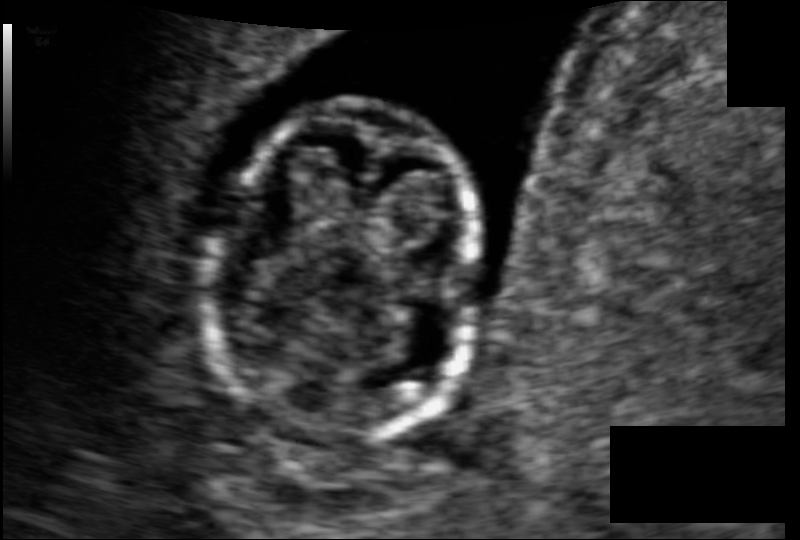
What is the fetal head circumference? Image width is 59.1 mm.

74.6 mm